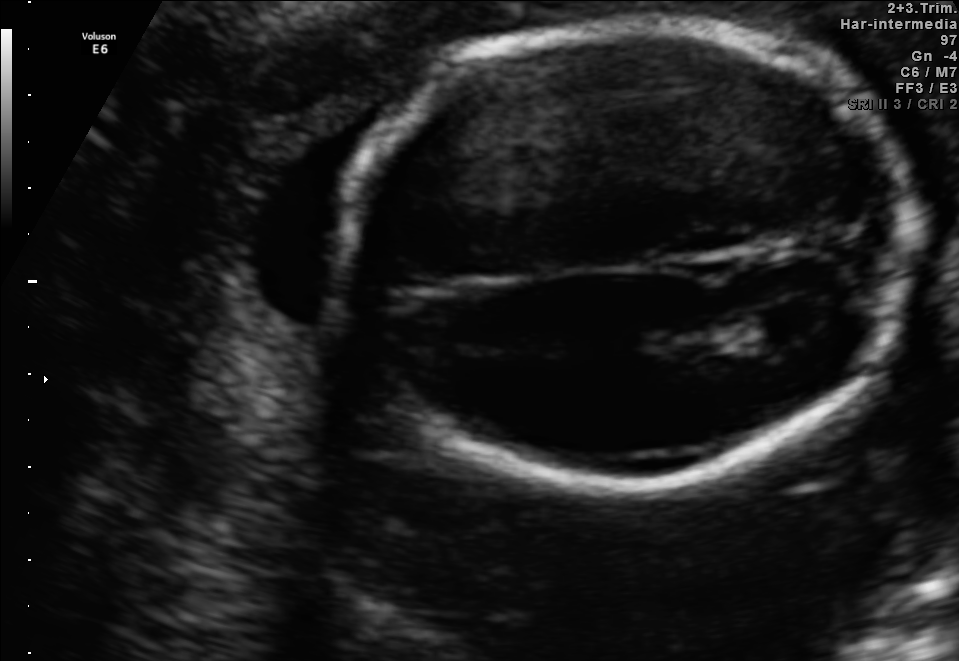
Fetal brain, trans-ventricular plane. Locate the fetal head.

Head: [330,11,923,502]